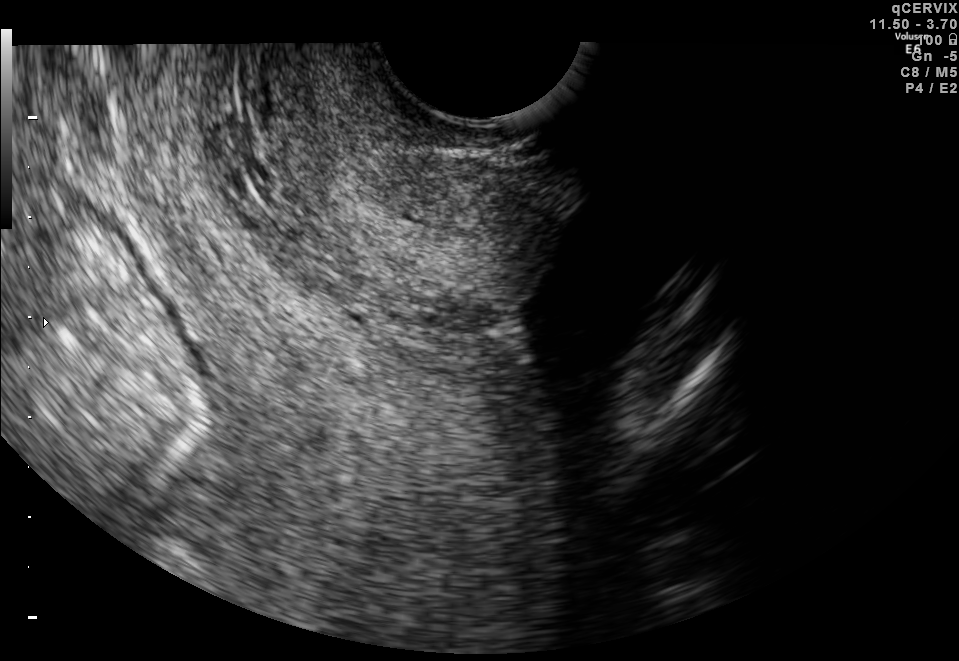
Classify this ultrasound image as one of these — fetal abdomen, fetal brain, fetal femur, fetal thorax, maternal cervix, or other. If it's fetal brain and one of the three standard brain planes (trans-thalamic, trans-cerebellum, trans-ventricular), name which.

Maternal cervix